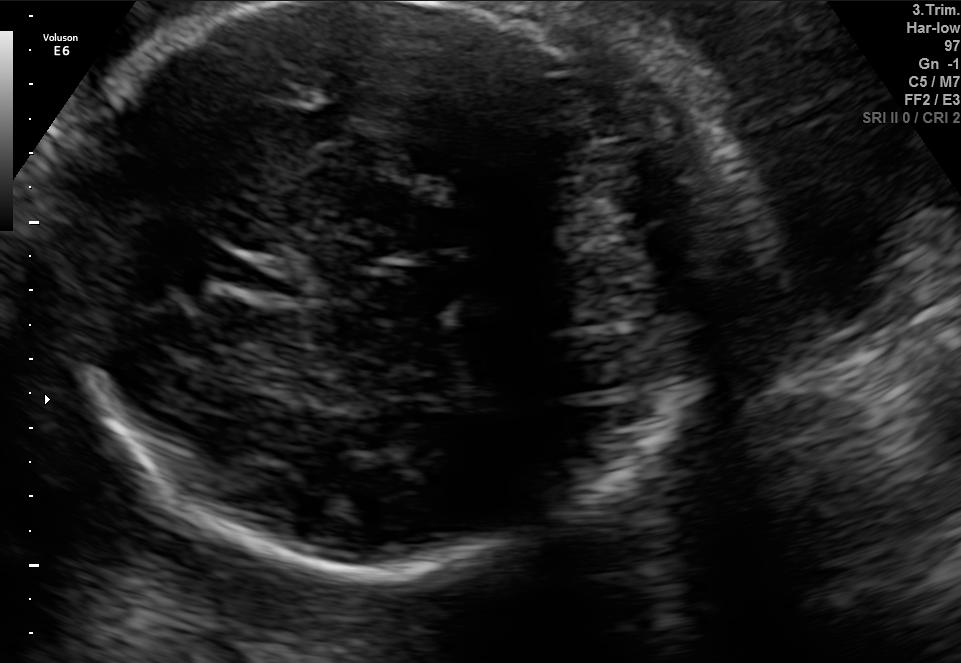
This is a 2D ultrasound frame. Does it show fetal abdomen, fetal brain, fetal femur, fetal thorax, maternal cervix, or other? If it's fetal brain and one of the three standard brain planes (trans-thalamic, trans-cerebellum, trans-ventricular), name which.

Fetal brain (trans-cerebellum plane)